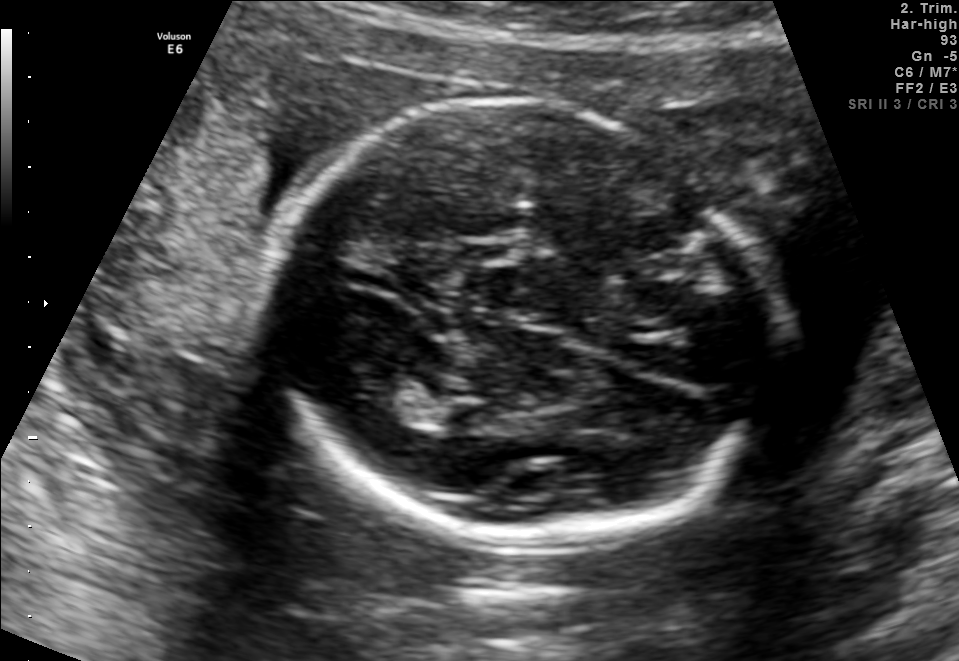
Fetal brain, trans-thalamic plane. Locate the fetal head.

Head: [269,93,782,532]